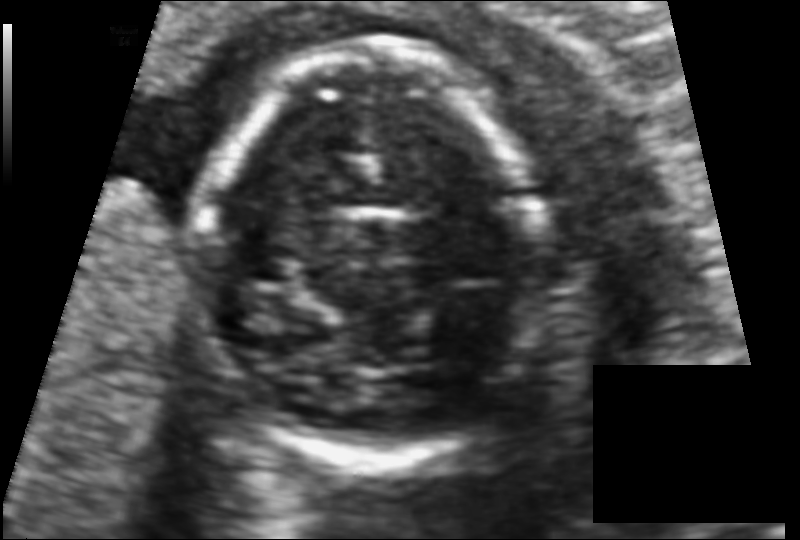
Estimate the fetal head circumference from this 2D ultrasound.

Head circumference: 112.7 mm (image width 74.5 mm).